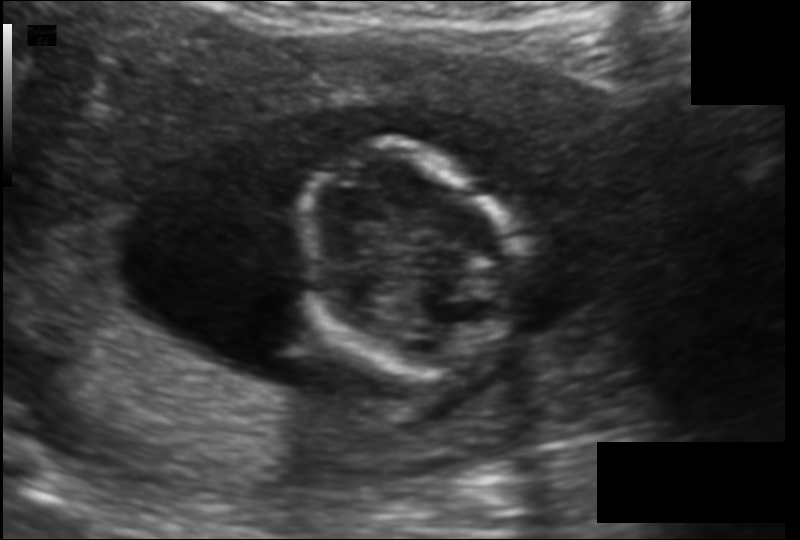
Fetal head ultrasound. Image width: 103.9 mm. Locate the fetal head and, if visible, the cavum septum pellucidum (CSP) and lateral ventricle (LV). Give bounding boxes as [x1,y1,x2,y2].

Head: [298,142,516,382]